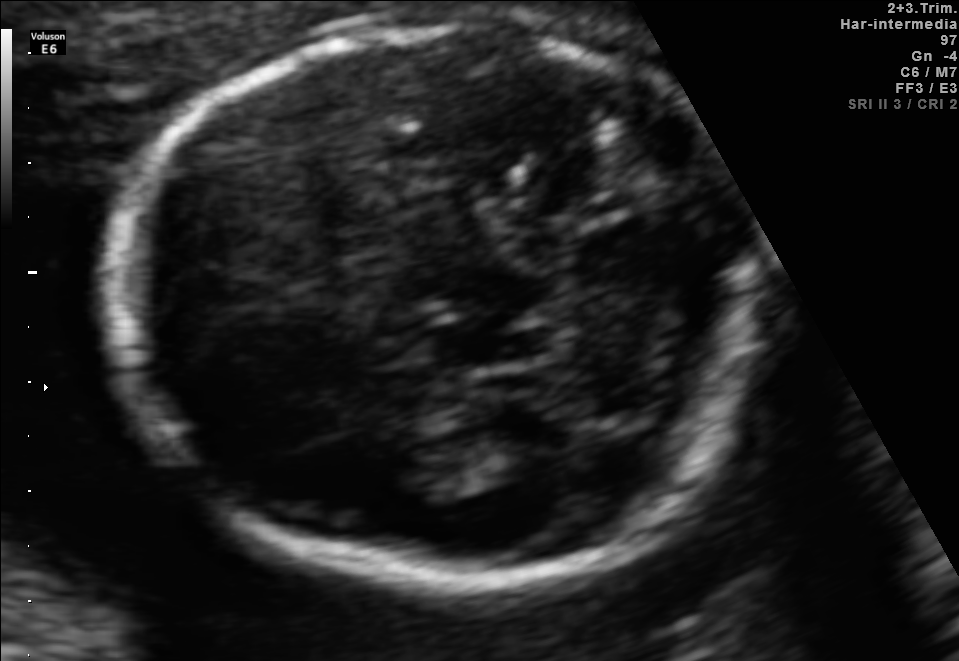
Classify this ultrasound image as one of these — fetal abdomen, fetal brain, fetal femur, fetal thorax, maternal cervix, or other. If it's fetal brain and one of the three standard brain planes (trans-thalamic, trans-cerebellum, trans-ventricular), name which.

Fetal brain (trans-thalamic plane)